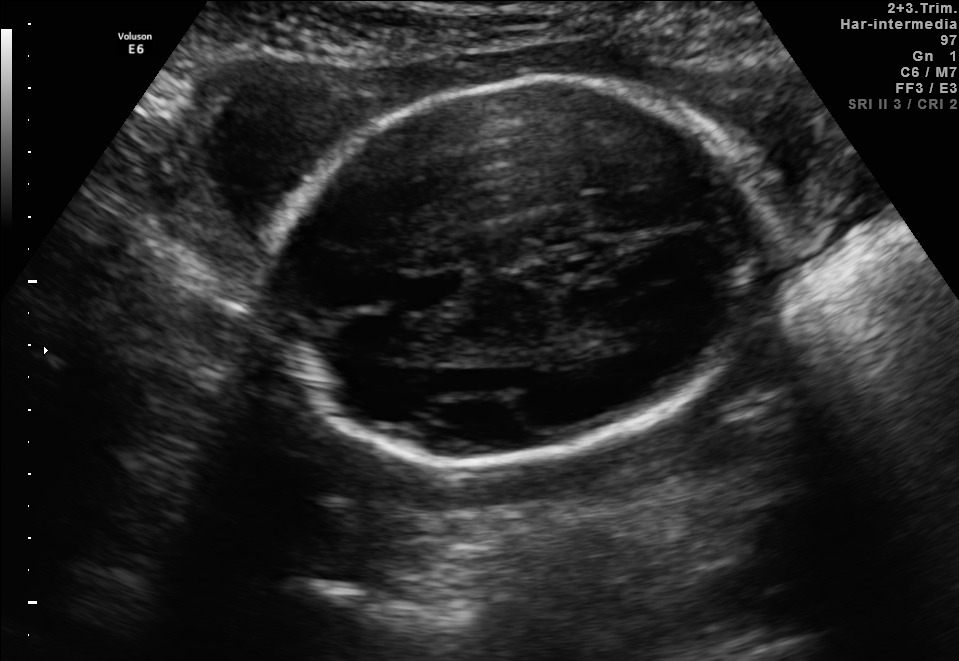
Fetal brain, trans-thalamic plane. Locate the fetal head.

Head: [264,80,763,469]